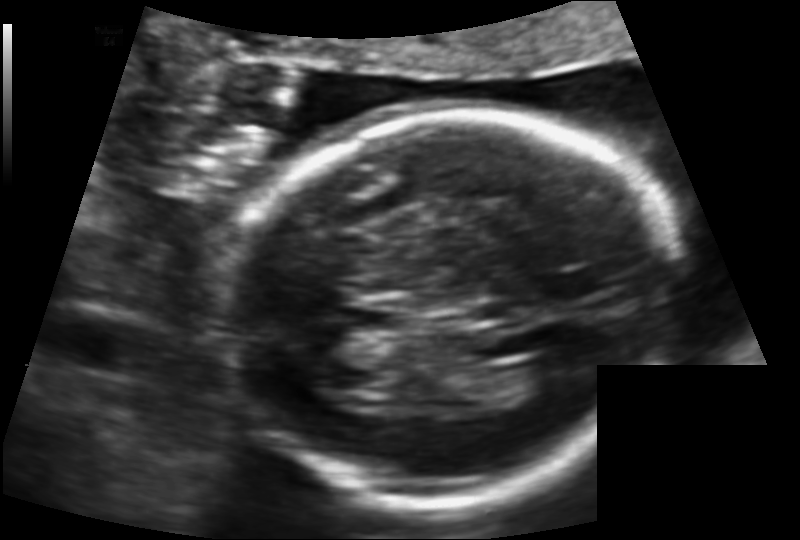
What is the fetal head circumference? Image width is 97.9 mm.

169.4 mm